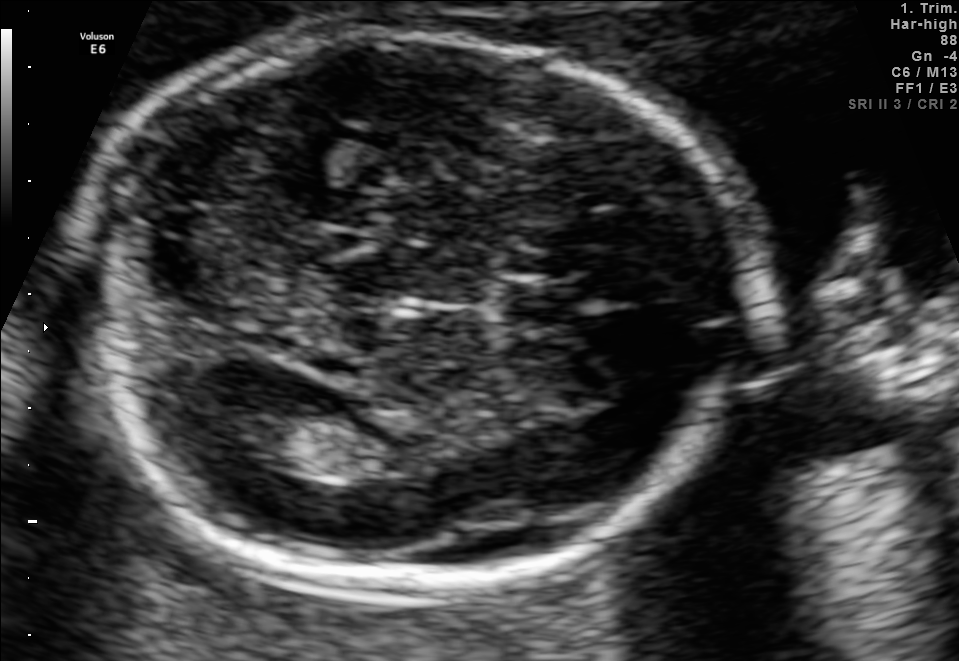
Fetal brain, trans-ventricular plane. Where is the cavum septum pellucidum?

CSP bounding box: [508,285,595,324]